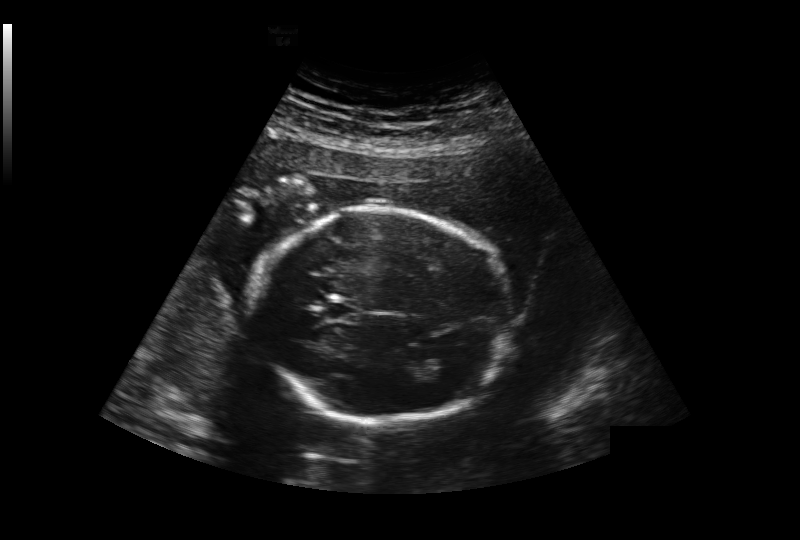
Fetal head ultrasound. Image width: 191.2 mm. Locate the fetal head.

Head: [252,208,511,421]